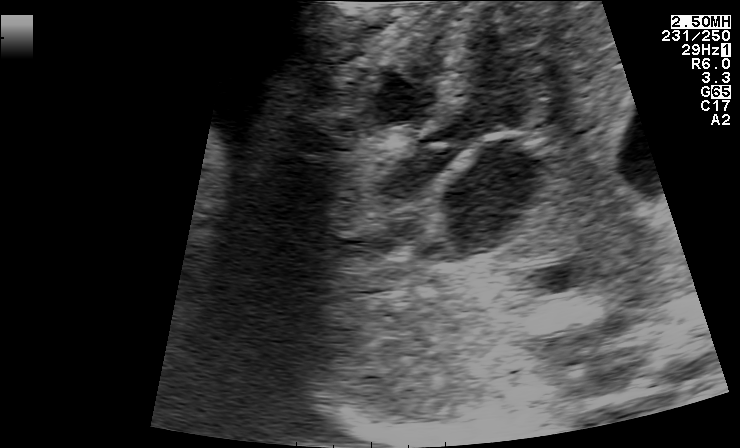
Identify the standard plane in this ultrasound image: fetal abdomen, fetal brain, fetal femur, fetal thorax, maternal cervix, or other. If it's fetal brain and one of the three standard brain planes (trans-thalamic, trans-cerebellum, trans-ventricular), name which.

Other